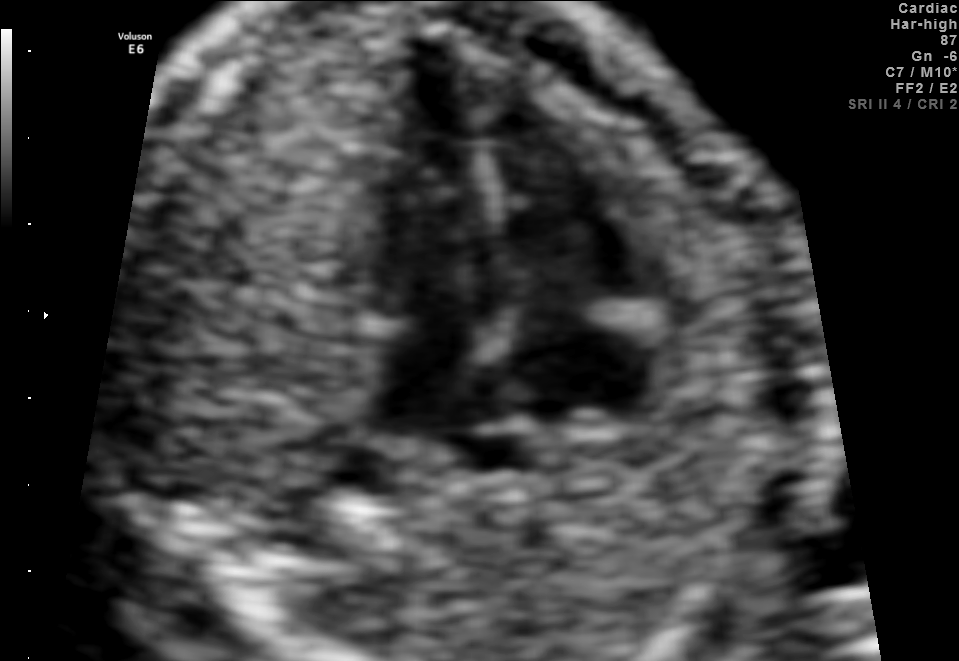
Identify the standard plane in this ultrasound image: fetal abdomen, fetal brain, fetal femur, fetal thorax, maternal cervix, or other. If it's fetal brain and one of the three standard brain planes (trans-thalamic, trans-cerebellum, trans-ventricular), name which.

Fetal thorax